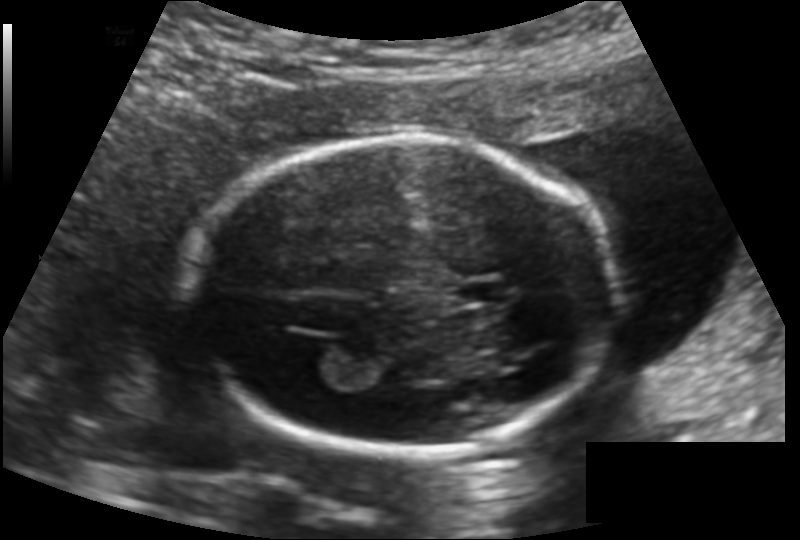
Estimate the fetal head circumference from this 2D ultrasound.

Head circumference: 162.7 mm (image width 109.1 mm).